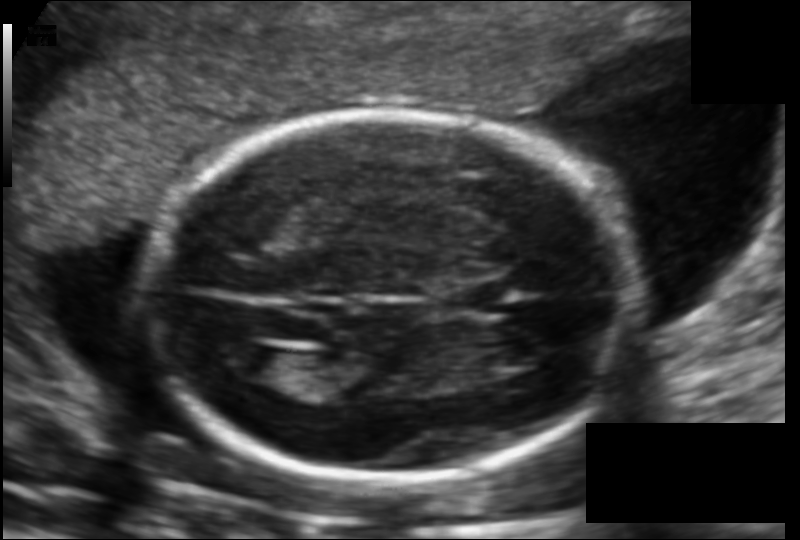
Measure the fetal head circumference shown in this ultrasound image. Image width: 98.4 mm.

Head circumference: 168.9 mm.